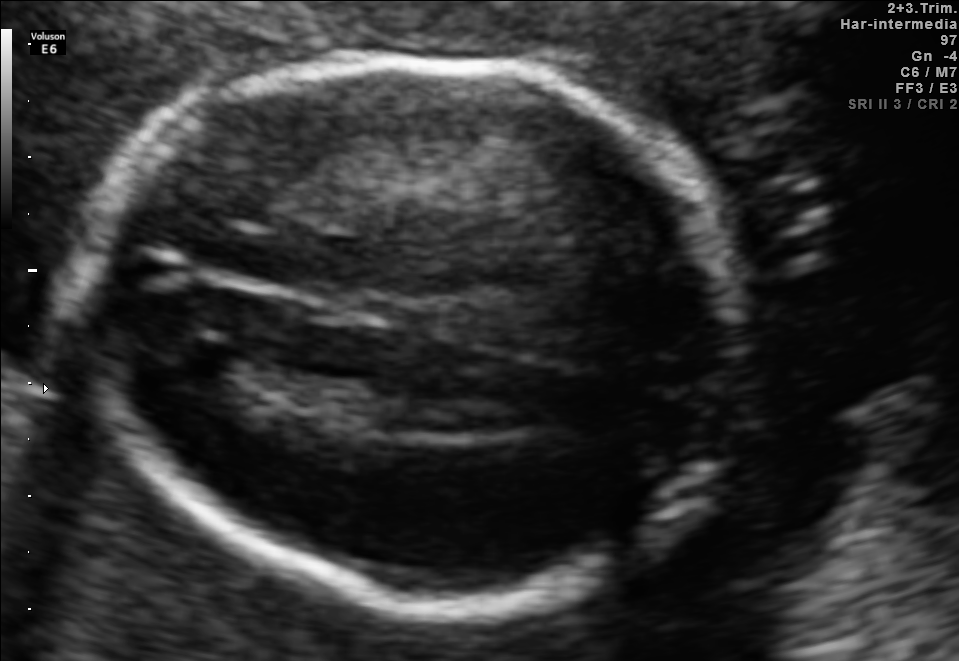
In this fetal brain, trans-thalamic plane, give the bounding box of the fetal head.

[82,58,745,605]